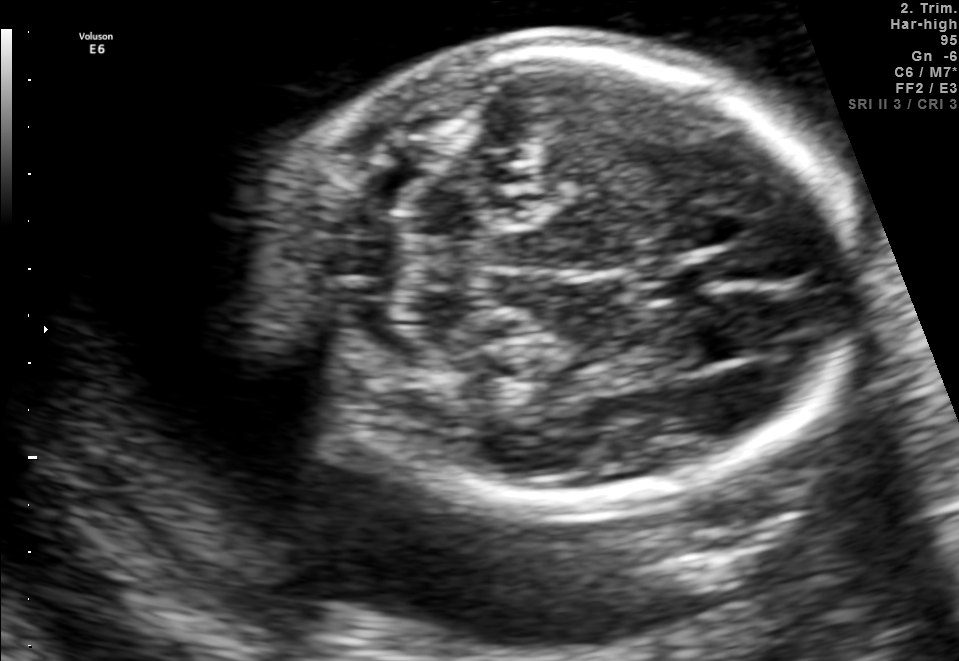
Fetal brain, trans-cerebellum plane. Where is the cavum septum pellucidum?

CSP bounding box: [636,247,723,306]